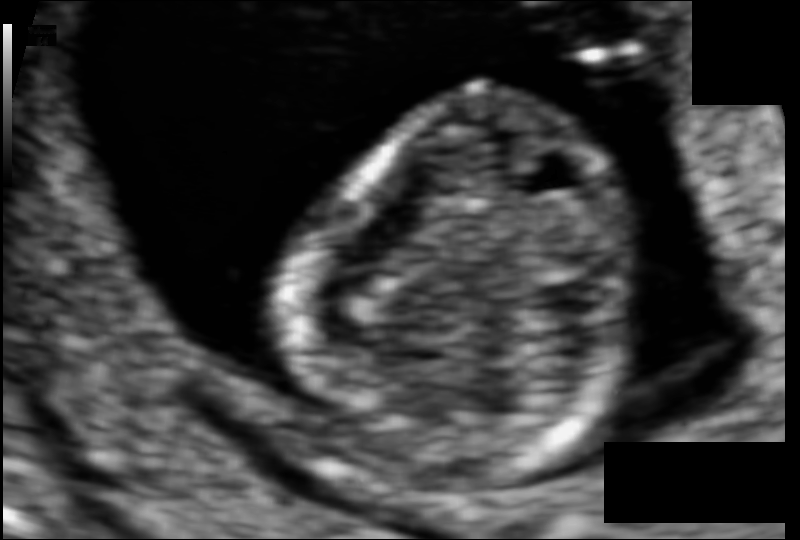
From this fetal ultrasound, estimate the head circumference (image width 48.3 mm).

Head circumference: 69.3 mm.